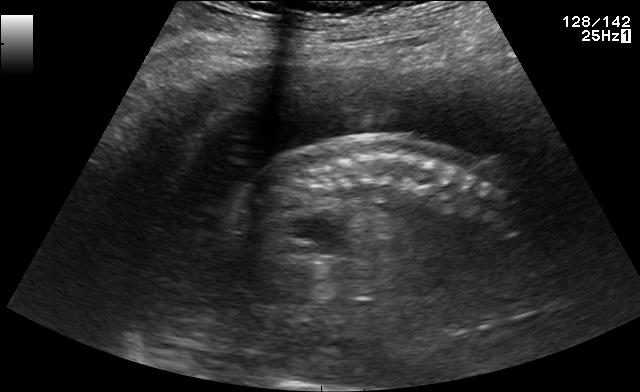
Classify this ultrasound image as one of these — fetal abdomen, fetal brain, fetal femur, fetal thorax, maternal cervix, or other. If it's fetal brain and one of the three standard brain planes (trans-thalamic, trans-cerebellum, trans-ventricular), name which.

Other